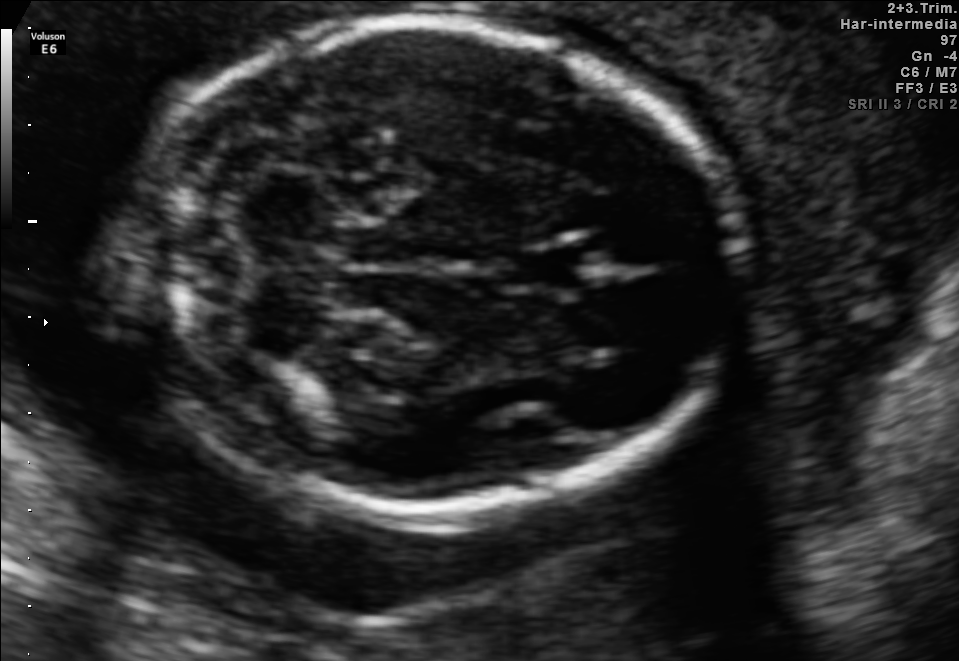
Classify this ultrasound image as one of these — fetal abdomen, fetal brain, fetal femur, fetal thorax, maternal cervix, or other. If it's fetal brain and one of the three standard brain planes (trans-thalamic, trans-cerebellum, trans-ventricular), name which.

Fetal brain (trans-cerebellum plane)